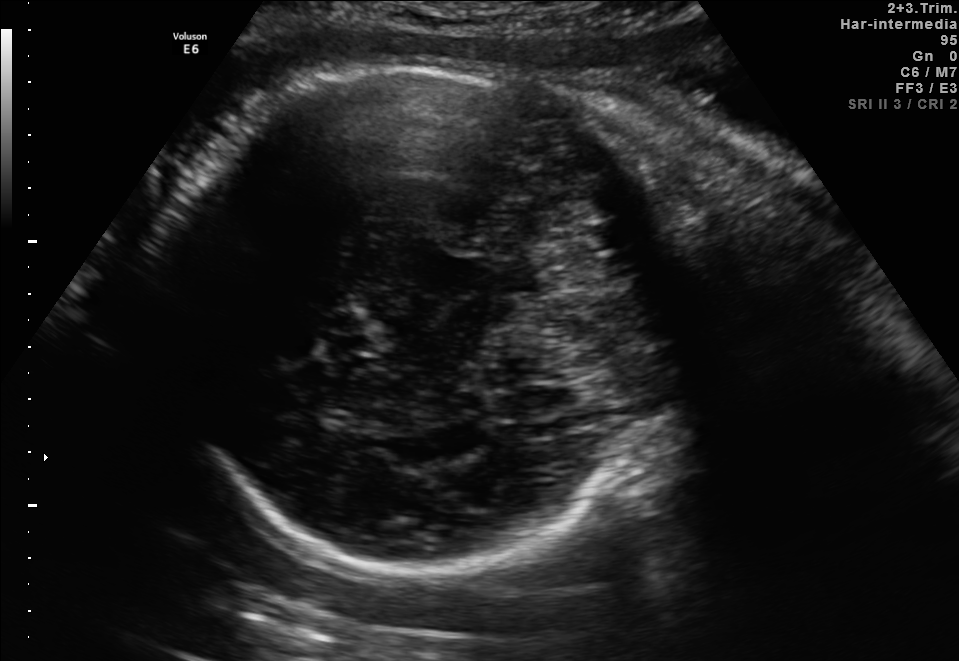
In this fetal brain, trans-cerebellum plane, give bounding boxes for the head outline, cavum septum pellucidum (CSP), and lateral ventricle (LV), where visible.

Head: [165,62,672,571]